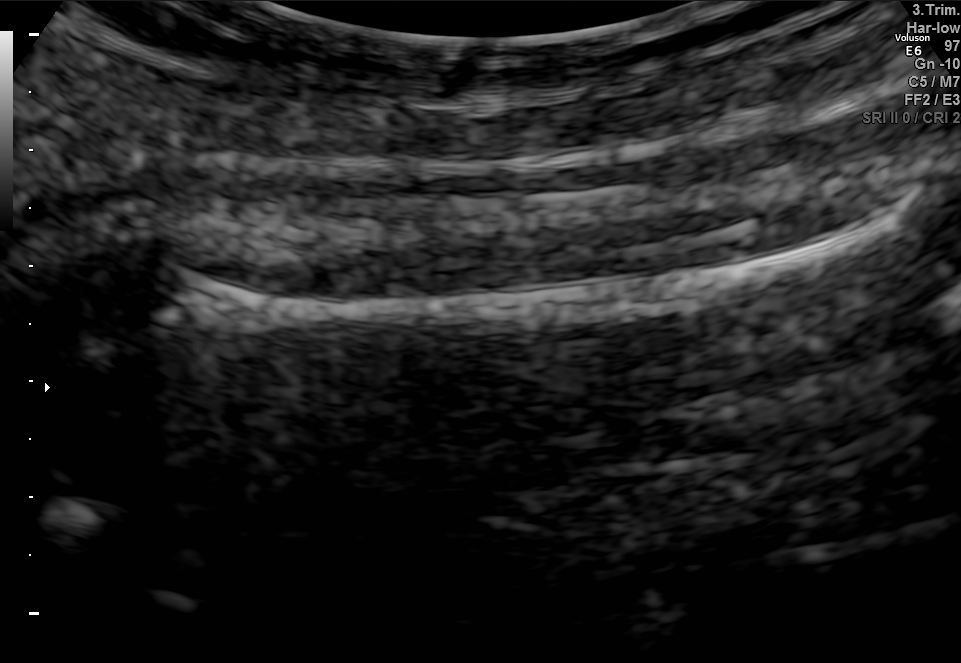
Classify this ultrasound image as one of these — fetal abdomen, fetal brain, fetal femur, fetal thorax, maternal cervix, or other. If it's fetal brain and one of the three standard brain planes (trans-thalamic, trans-cerebellum, trans-ventricular), name which.

Fetal femur